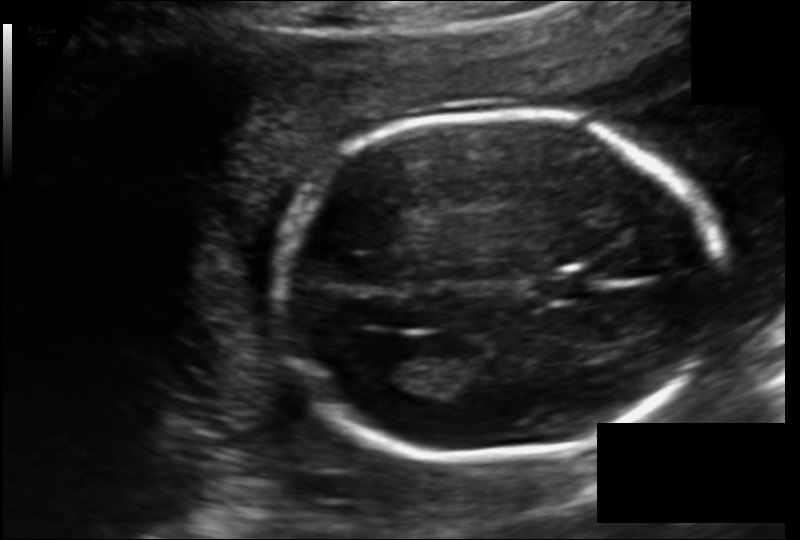
Estimate the fetal head circumference from this 2D ultrasound.

Head circumference: 172.0 mm (image width 107.8 mm).